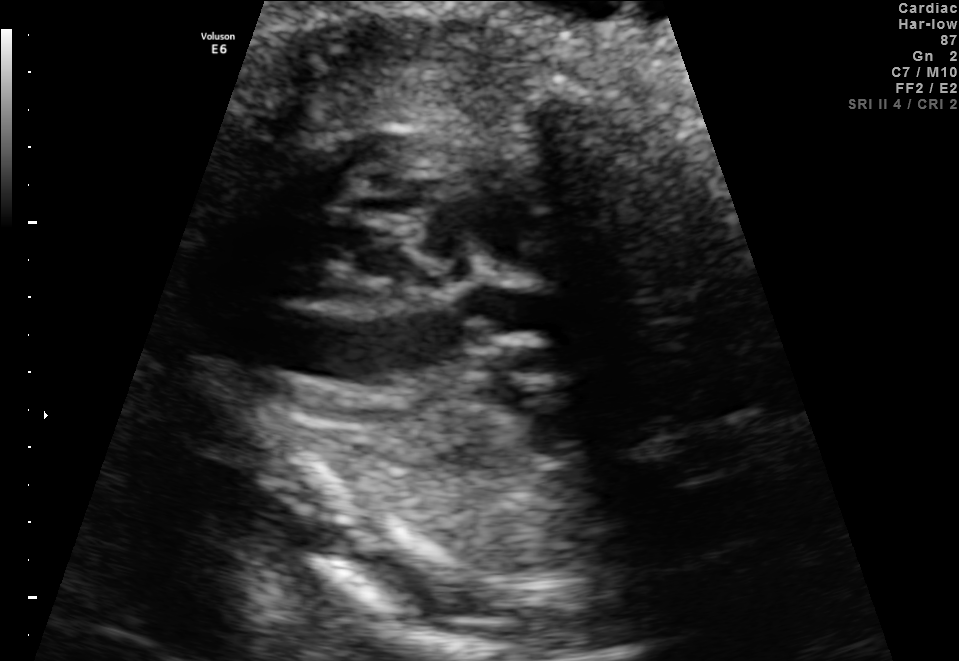
Identify the standard plane in this ultrasound image: fetal abdomen, fetal brain, fetal femur, fetal thorax, maternal cervix, or other. If it's fetal brain and one of the three standard brain planes (trans-thalamic, trans-cerebellum, trans-ventricular), name which.

Other